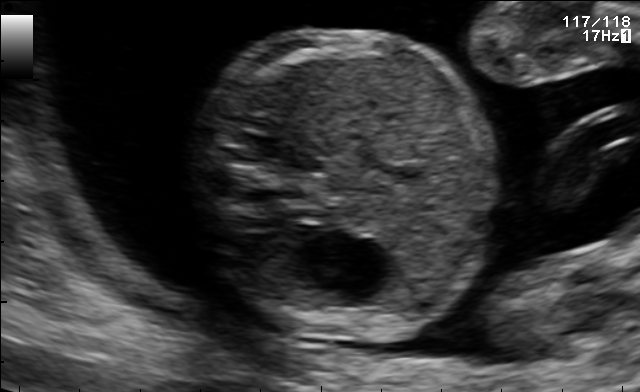
Which standard ultrasound plane is shown: fetal abdomen, fetal brain, fetal femur, fetal thorax, maternal cervix, or other? If it's fetal brain and one of the three standard brain planes (trans-thalamic, trans-cerebellum, trans-ventricular), name which.

Fetal abdomen